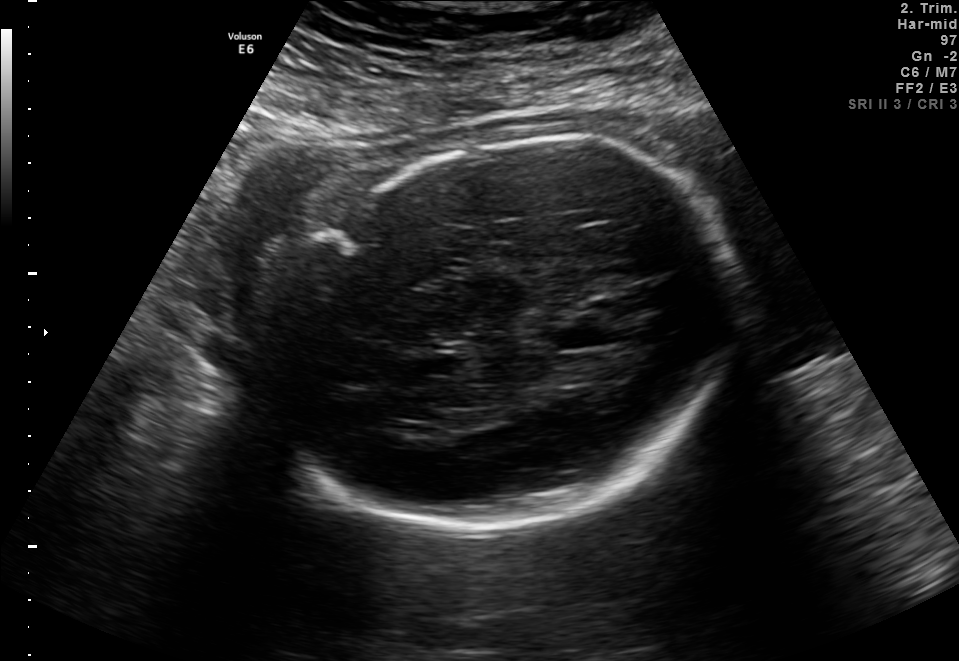
Fetal brain, trans-thalamic plane. Locate the fetal head and, if visible, the cavum septum pellucidum (CSP) and lateral ventricle (LV). Give bounding boxes as [x1,y1,x2,y2].

Head: [256,135,745,536]